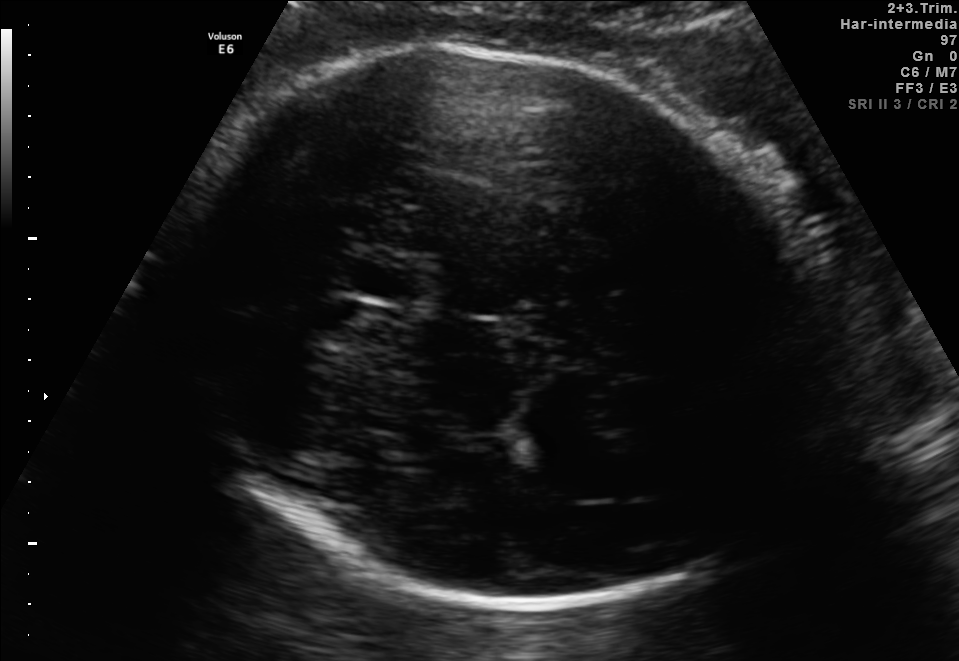
Fetal brain, trans-thalamic plane. Where is the cavum septum pellucidum?

CSP bounding box: [350,257,417,304]